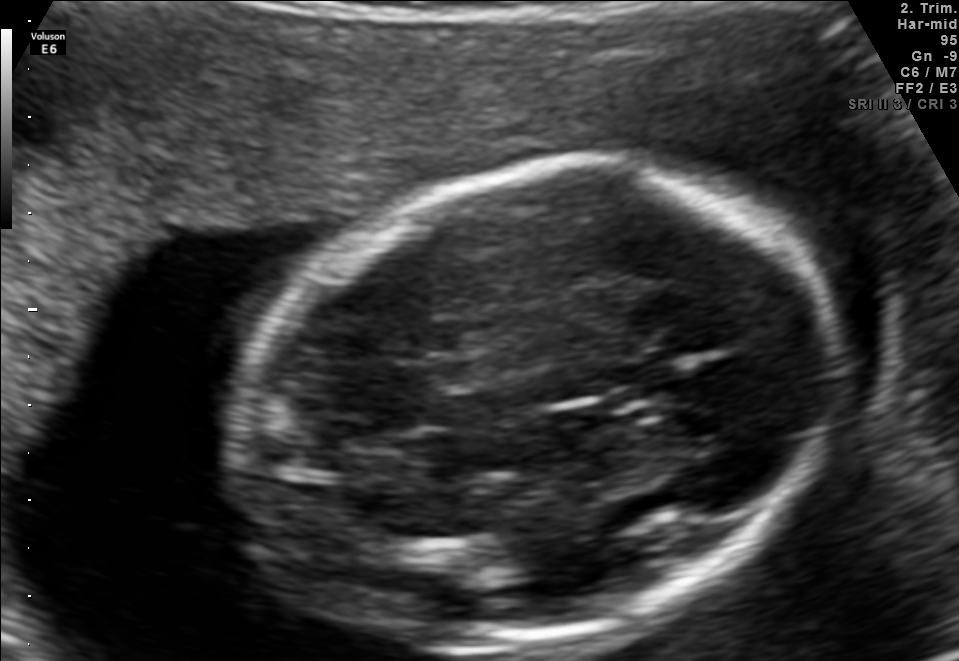
Fetal brain, trans-thalamic plane. Locate the fetal head.

Head: [232,155,839,654]